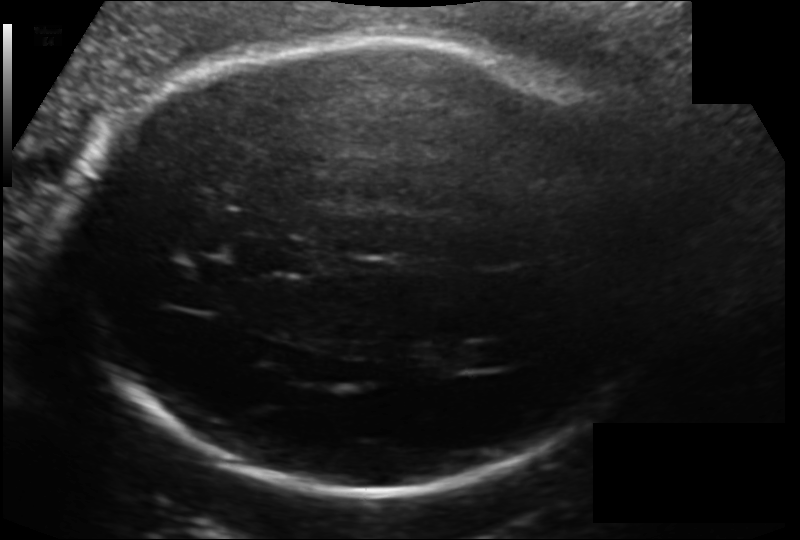
In this fetal head ultrasound, give bounding boxes for the head outline, cavum septum pellucidum (CSP), and lateral ventricle (LV), where visible. Image width: 123.2 mm.

Head: [72,38,657,493]
CSP: [255,233,320,279]
Lateral ventricle: [459,342,514,370]